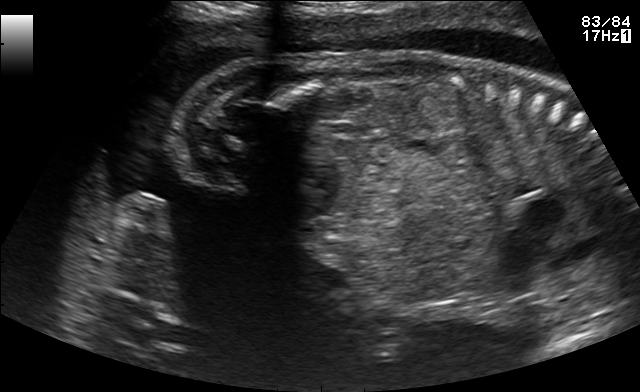
This is a 2D ultrasound frame. Does it show fetal abdomen, fetal brain, fetal femur, fetal thorax, maternal cervix, or other? If it's fetal brain and one of the three standard brain planes (trans-thalamic, trans-cerebellum, trans-ventricular), name which.

Other